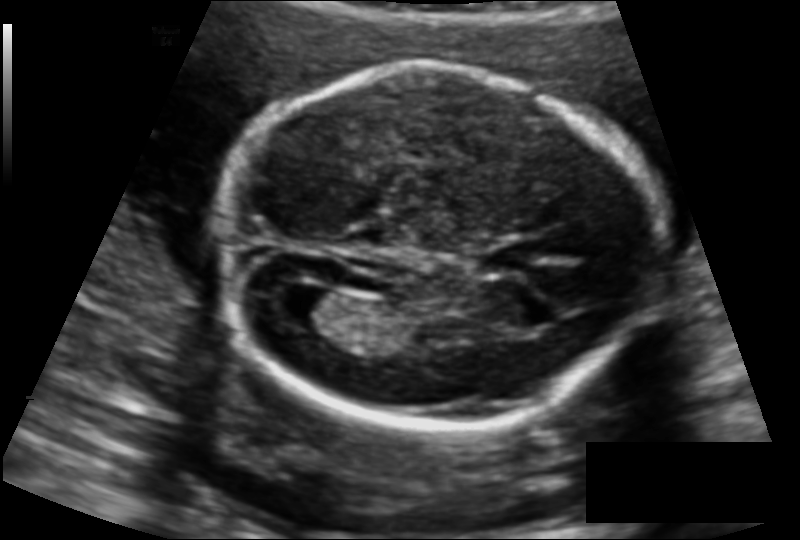
From this fetal ultrasound, estimate the head circumference (image width 101.8 mm).

Head circumference: 161.4 mm.